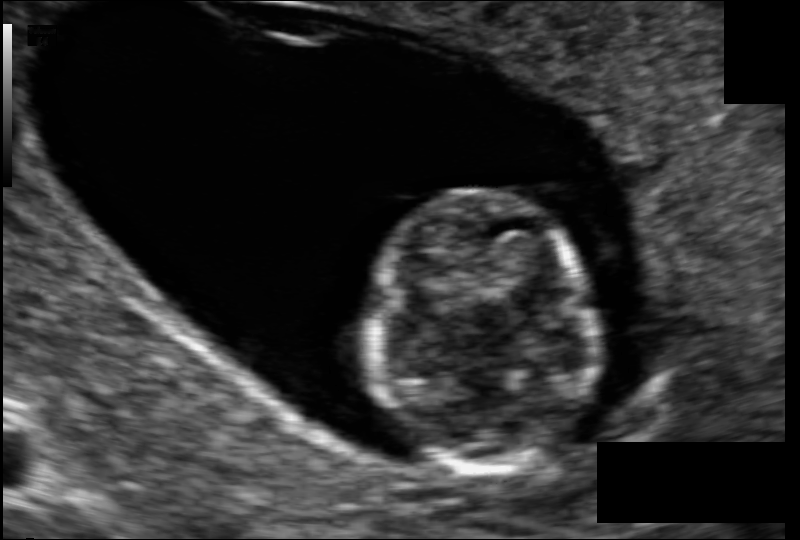
Fetal head ultrasound. Image width: 73.7 mm. Where is the fetal head?

Head bounding box: [370,192,591,469]